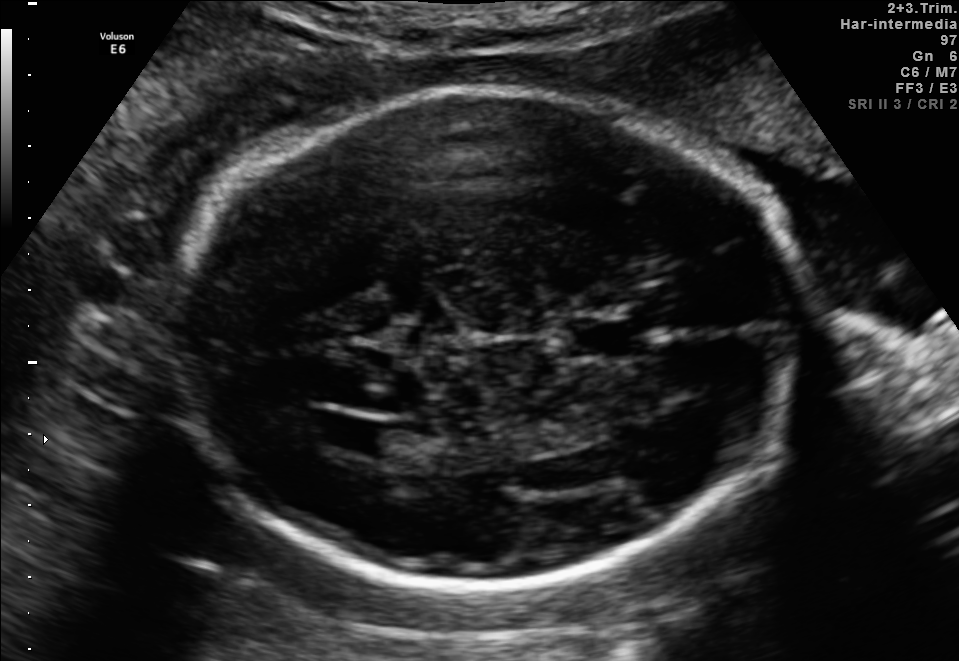
Fetal brain, trans-ventricular plane. Locate the cavum septum pellucidum.

CSP: [554,321,641,355]